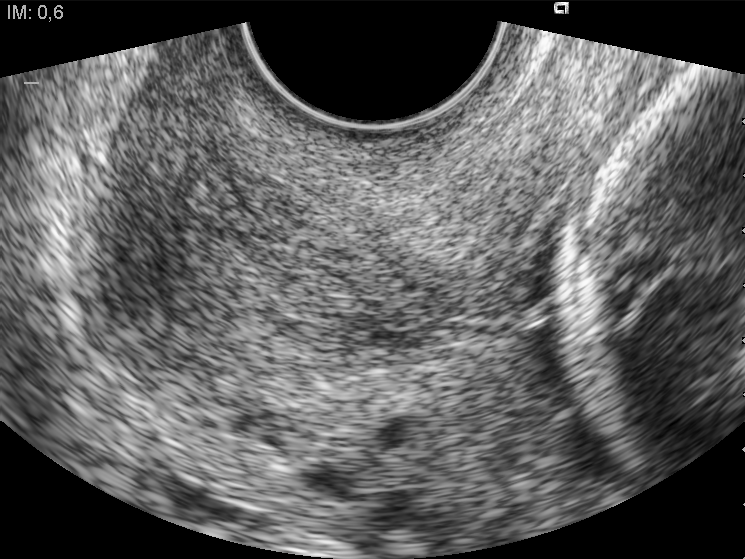
Identify the standard plane in this ultrasound image: fetal abdomen, fetal brain, fetal femur, fetal thorax, maternal cervix, or other. If it's fetal brain and one of the three standard brain planes (trans-thalamic, trans-cerebellum, trans-ventricular), name which.

Maternal cervix